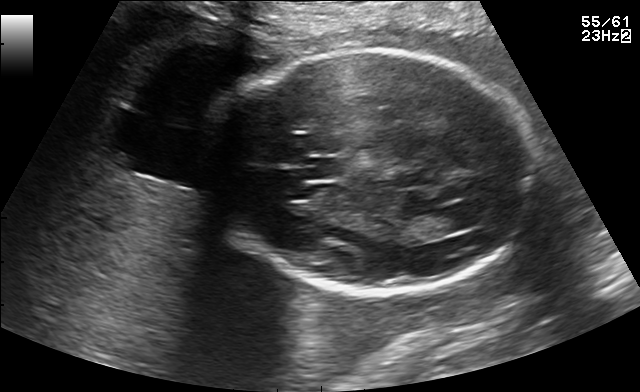
Fetal brain, trans-thalamic plane. Locate the cavum septum pellucidum.

CSP: [308,158,342,179]